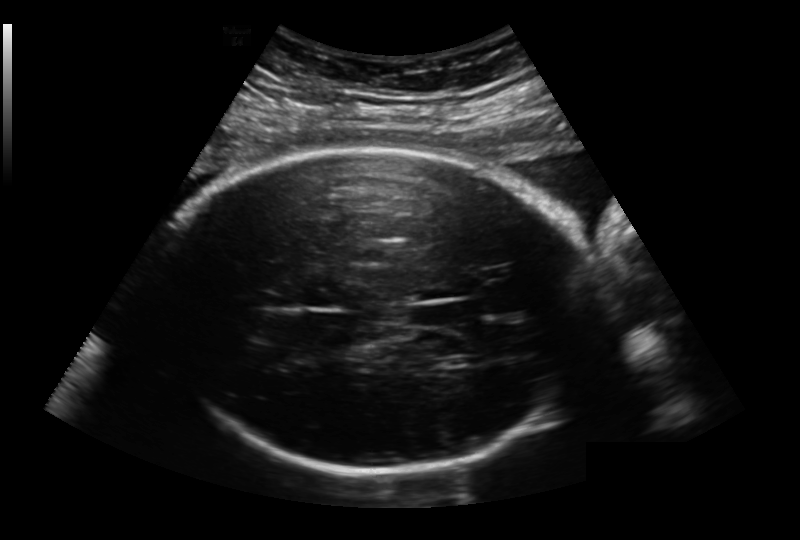
From this fetal ultrasound, estimate the head circumference (image width 188.7 mm).

Head circumference: 294.1 mm.